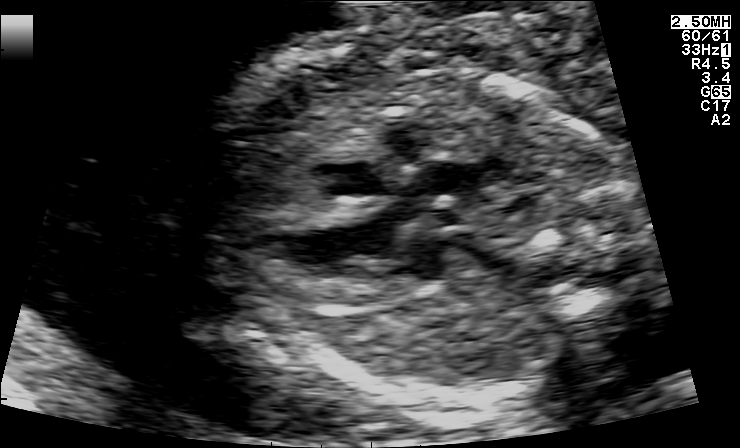
Classify this ultrasound image as one of these — fetal abdomen, fetal brain, fetal femur, fetal thorax, maternal cervix, or other. If it's fetal brain and one of the three standard brain planes (trans-thalamic, trans-cerebellum, trans-ventricular), name which.

Other